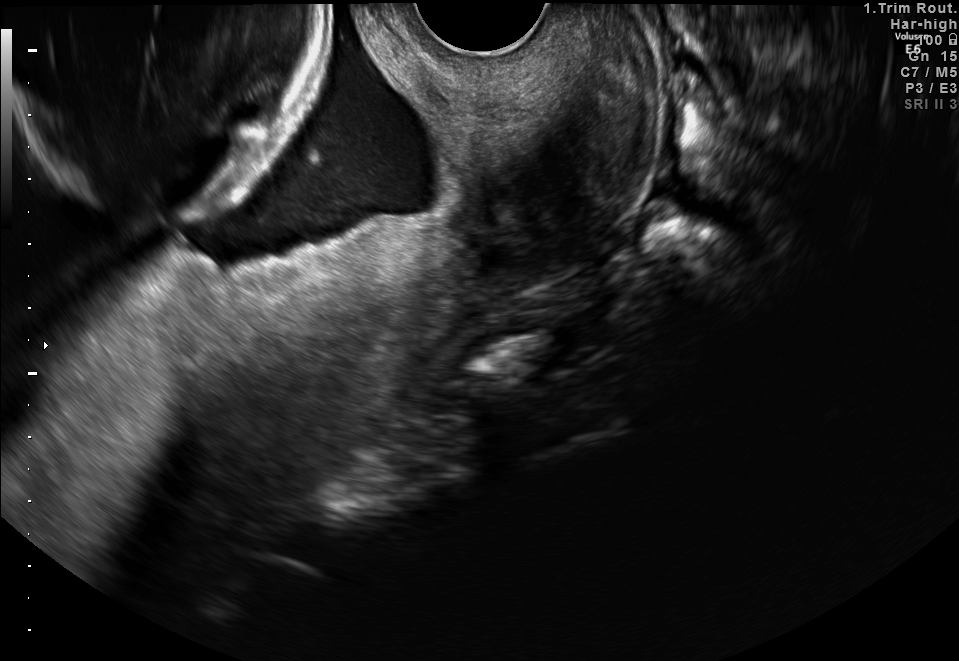
Identify the standard plane in this ultrasound image: fetal abdomen, fetal brain, fetal femur, fetal thorax, maternal cervix, or other. If it's fetal brain and one of the three standard brain planes (trans-thalamic, trans-cerebellum, trans-ventricular), name which.

Maternal cervix